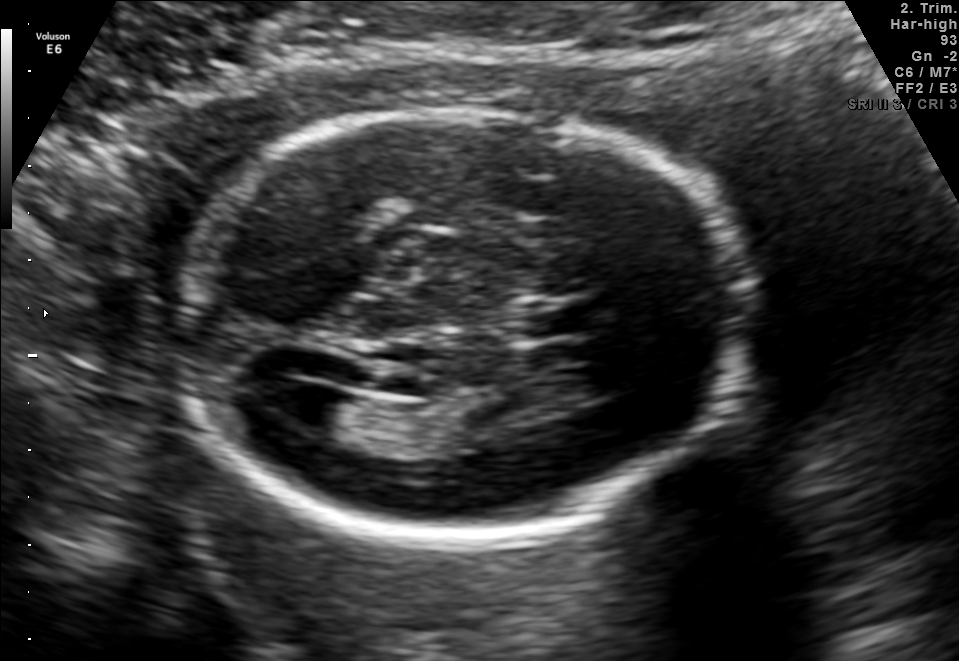
In this fetal brain, trans-ventricular plane, give bounding boxes for the head outline, cavum septum pellucidum (CSP), and lateral ventricle (LV), where visible.

Head: [167,95,762,556]
CSP: [530,301,581,338]
Lateral ventricle: [261,372,342,433]